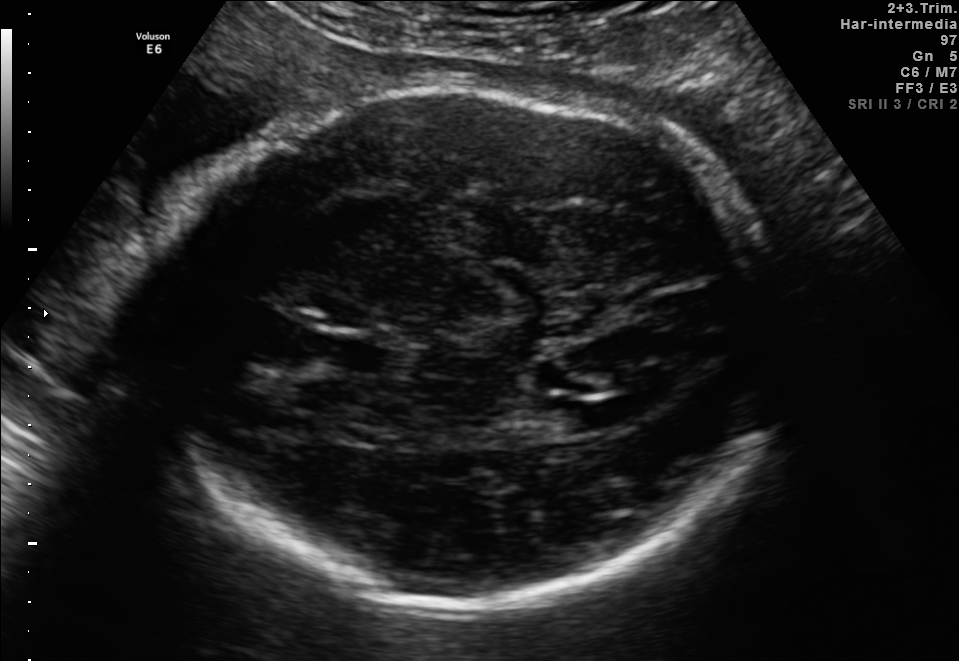
Fetal brain, trans-ventricular plane. Locate the cavum septum pellucidum.

CSP: [304,332,367,372]